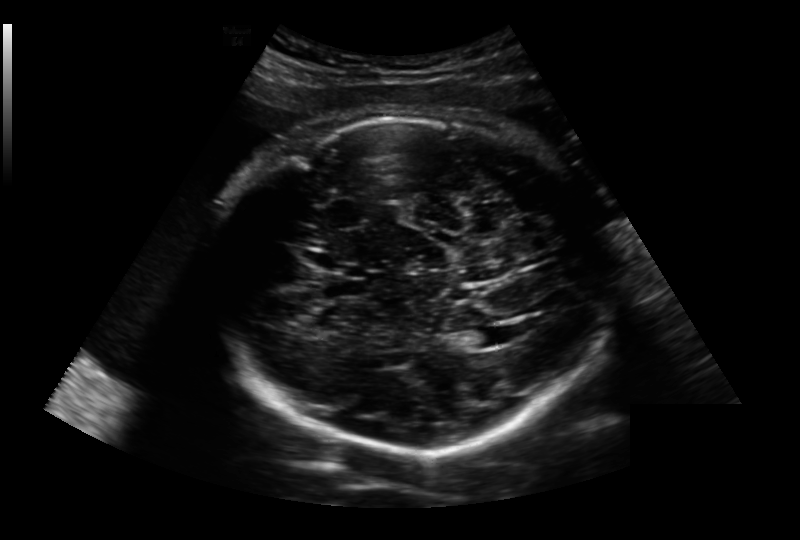
Fetal head ultrasound. Image width: 188.7 mm. Locate the fetal head.

Head: [208,115,609,454]